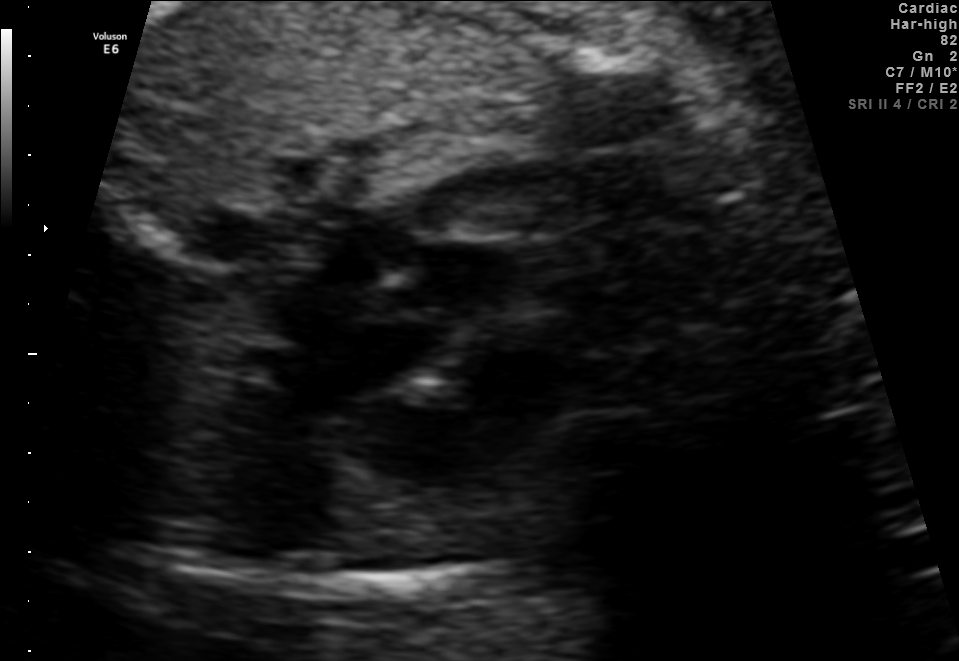
This is a 2D ultrasound frame. Does it show fetal abdomen, fetal brain, fetal femur, fetal thorax, maternal cervix, or other? If it's fetal brain and one of the three standard brain planes (trans-thalamic, trans-cerebellum, trans-ventricular), name which.

Fetal thorax